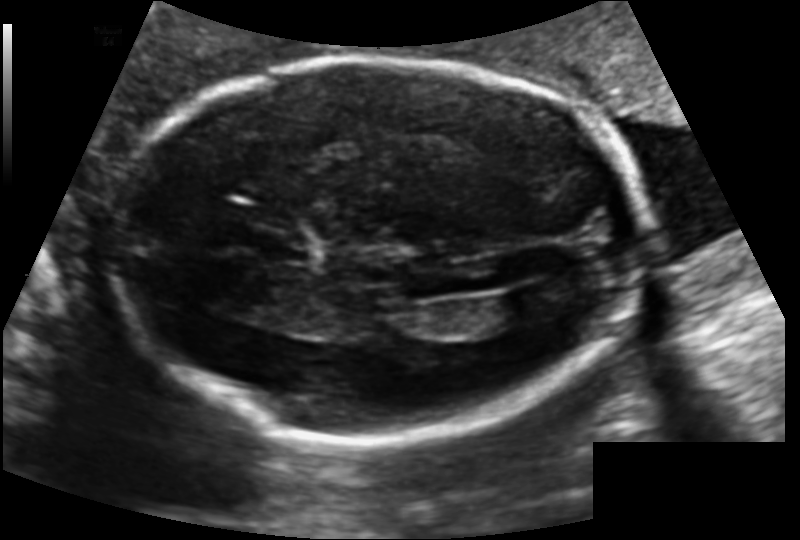
Fetal head ultrasound. Image width: 105.0 mm. Locate the cavum septum pellucidum.

CSP: [248,226,311,266]